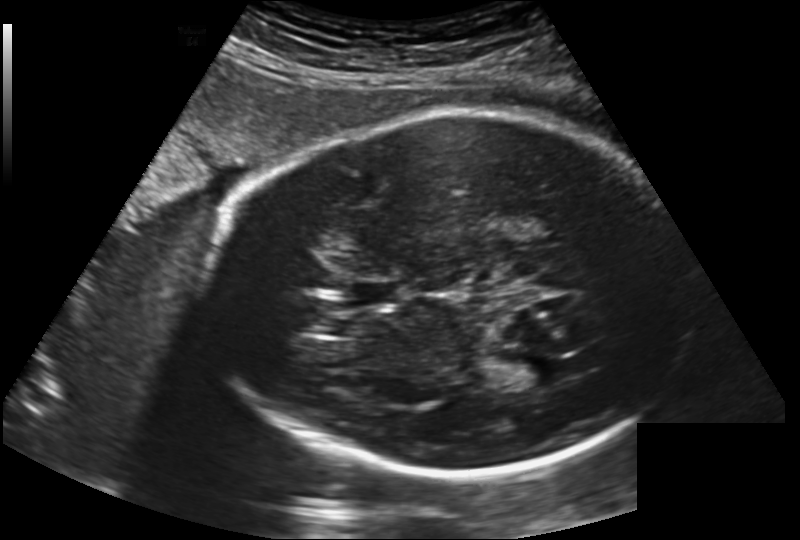
Fetal head ultrasound. Image width: 161.7 mm. Where is the cavum septum pellucidum?

CSP bounding box: [352,279,401,308]